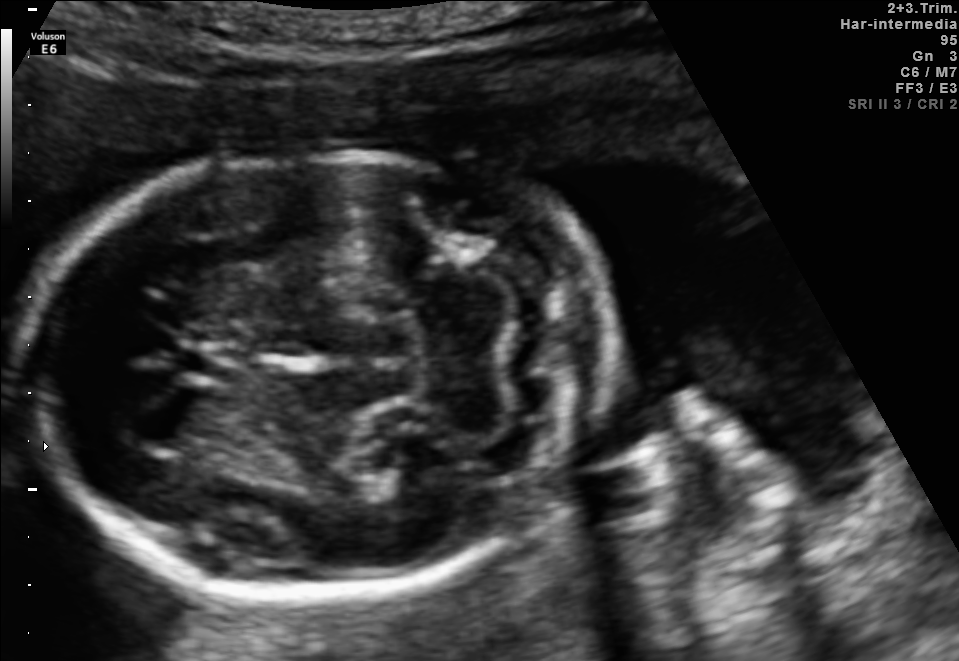
In this fetal brain, trans-cerebellum plane, give bounding boxes for the head outline, cavum septum pellucidum (CSP), and lateral ventricle (LV), where visible.

Head: [22,153,613,594]
CSP: [177,342,243,385]